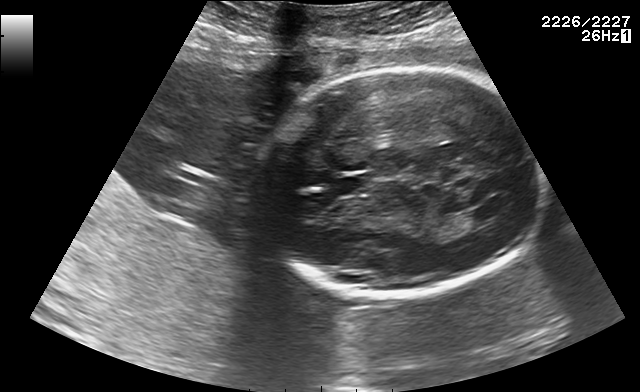
Fetal brain, trans-ventricular plane. Give [x1,y1,x2,y2] bounding boxes for each visible structure among: CSP, LV.

CSP: [323,173,374,197]
Lateral ventricle: [467,199,509,229]